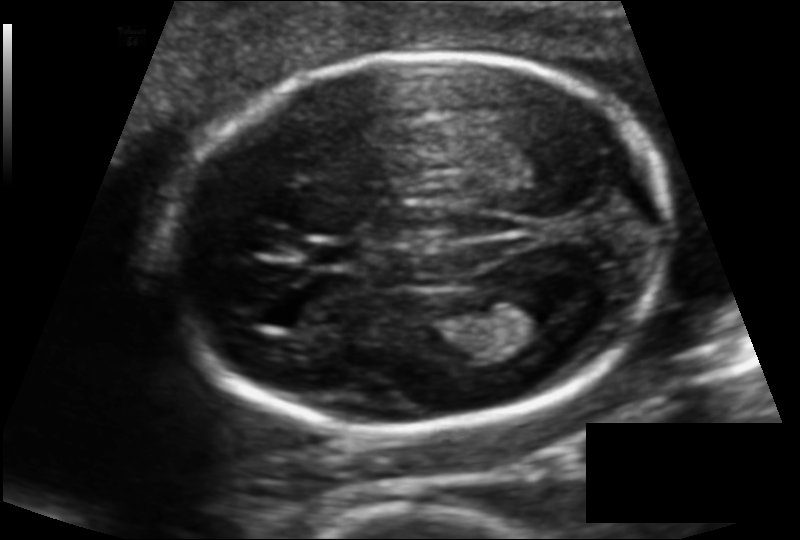
Estimate the fetal head circumference from this 2D ultrasound. Image width: 95.8 mm.

Head circumference: 170.8 mm.